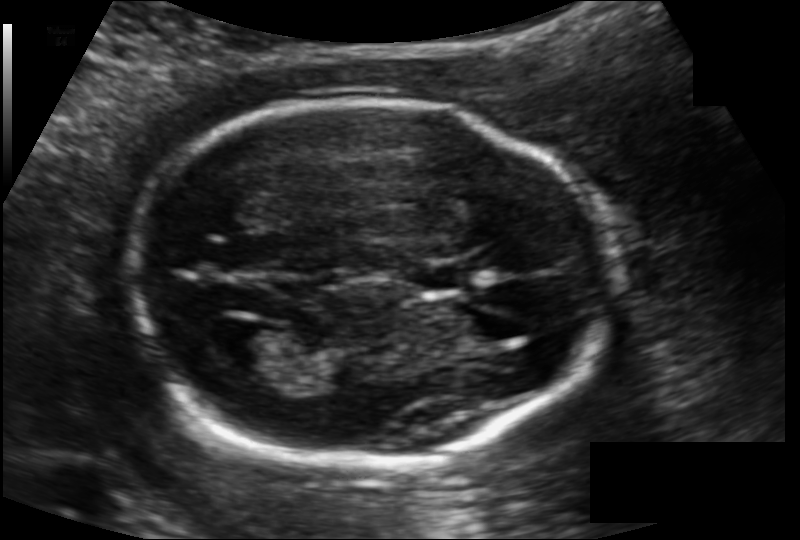
Estimate the fetal head circumference from this 2D ultrasound. Image width: 96.5 mm.

Head circumference: 164.1 mm.